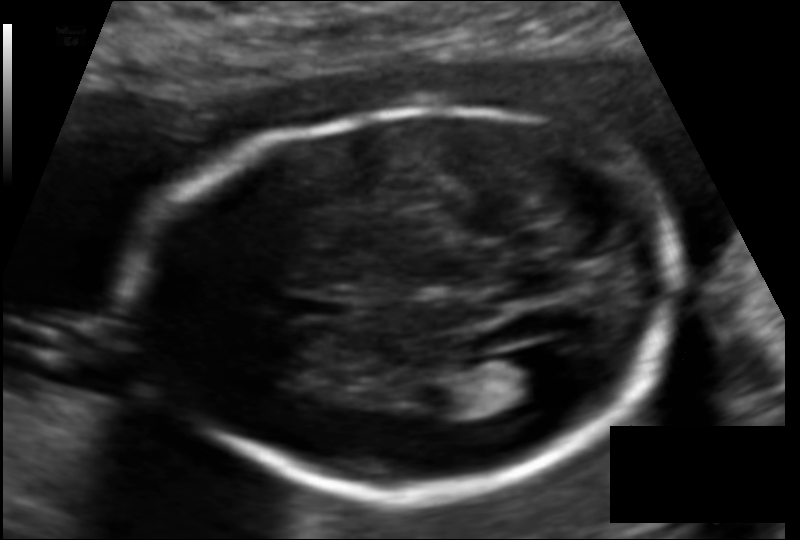
Measure the fetal head circumference shown in this ultrasound image. Image width: 91.1 mm.

Head circumference: 176.0 mm.